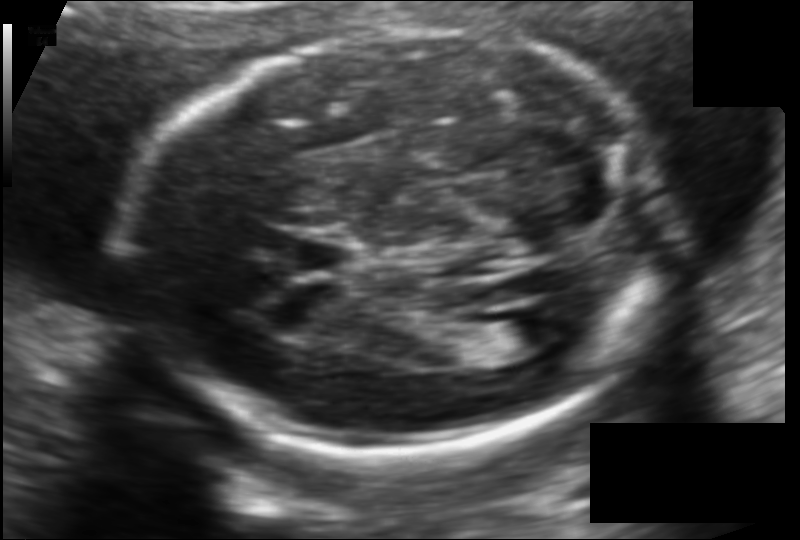
Fetal head ultrasound. Image width: 94.7 mm. Locate the fetal head.

Head: [131,32,666,457]